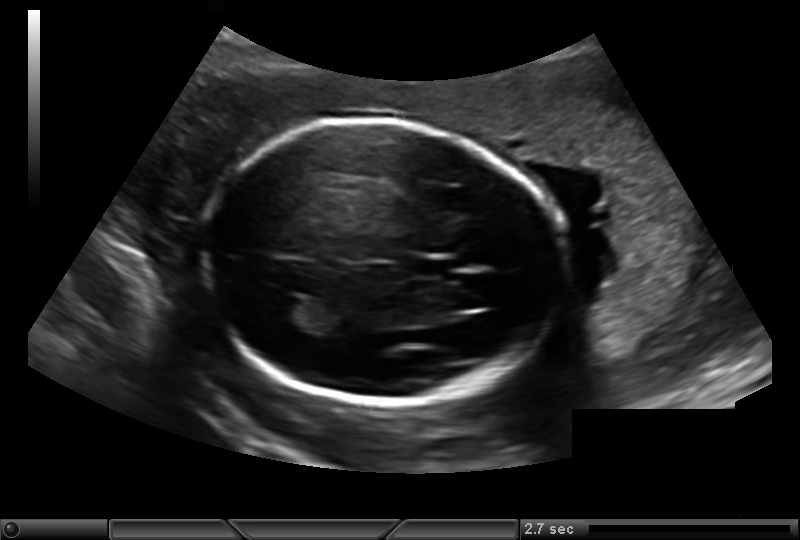
In this fetal head ultrasound, give the bounding box of the fetal head. Image width: 154.2 mm.

[204,120,563,402]